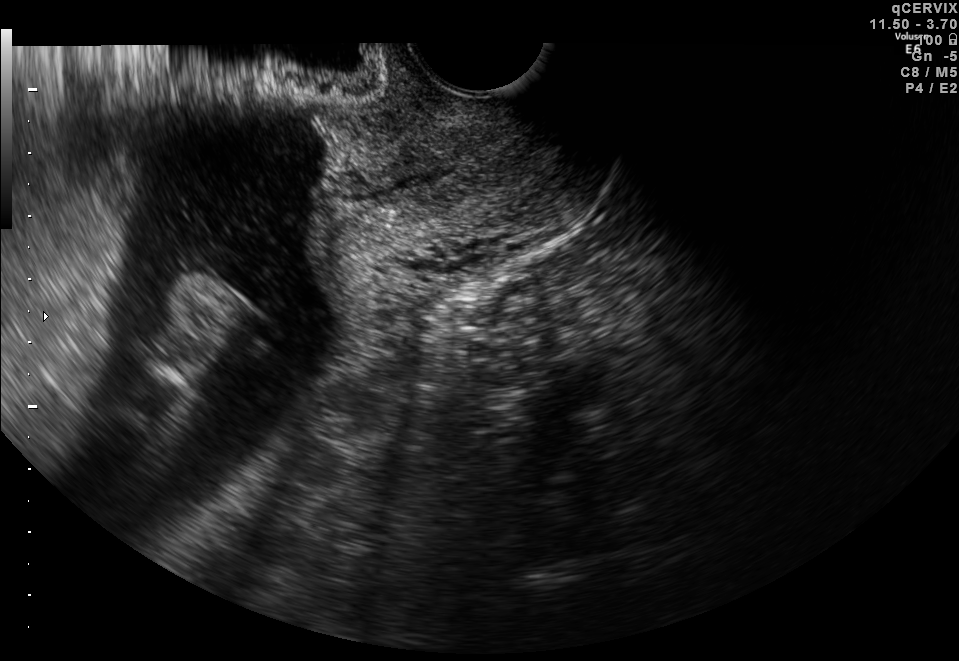
Classify this ultrasound image as one of these — fetal abdomen, fetal brain, fetal femur, fetal thorax, maternal cervix, or other. If it's fetal brain and one of the three standard brain planes (trans-thalamic, trans-cerebellum, trans-ventricular), name which.

Maternal cervix